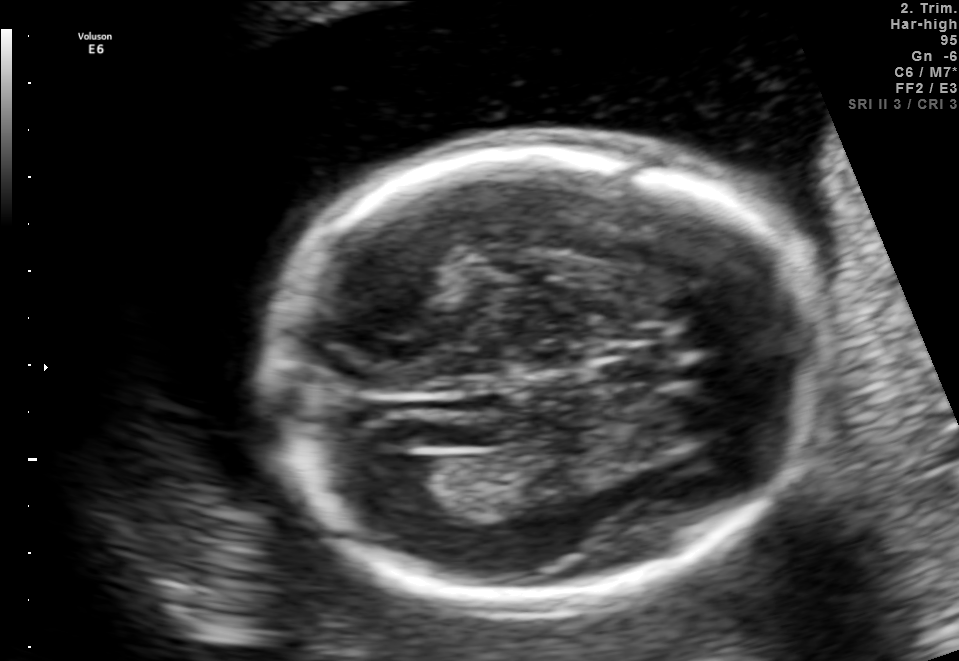
Fetal brain, trans-ventricular plane. Locate the fetal head and, if visible, the cavum septum pellucidum (CSP) and lateral ventricle (LV). Give bounding boxes as [x1,y1,x2,y2].

Head: [257,125,834,622]
Lateral ventricle: [374,457,445,511]